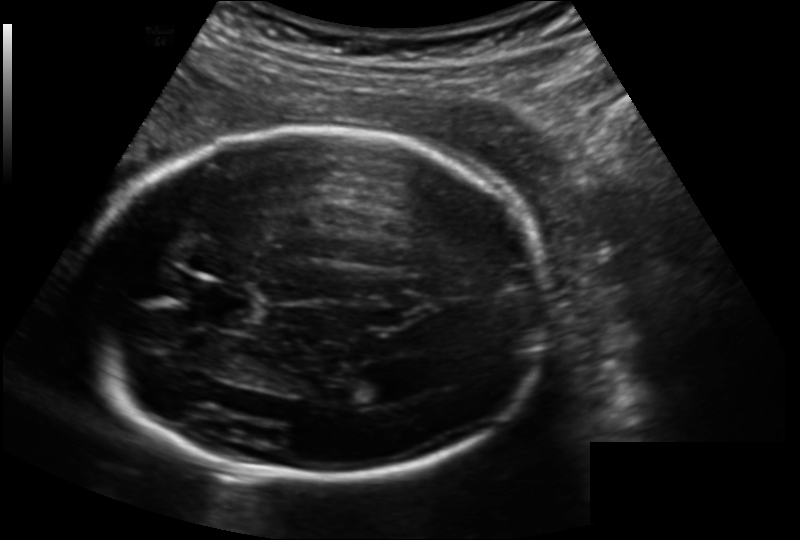
In this fetal head ultrasound, give the bounding box of the cavum septum pellucidum. Image width: 130.8 mm.

[186,277,252,331]